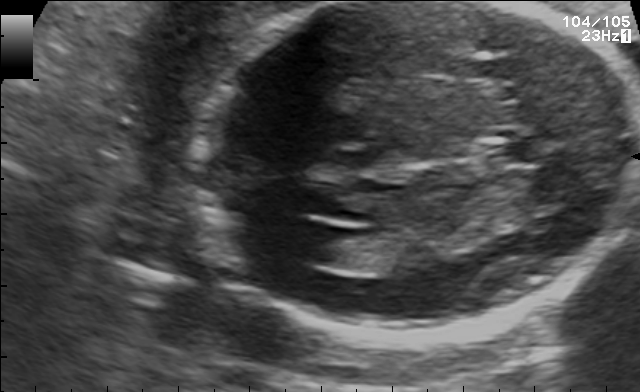
Fetal brain, trans-ventricular plane. Where is the cavum septum pellucidum?

CSP bounding box: [486,141,539,165]